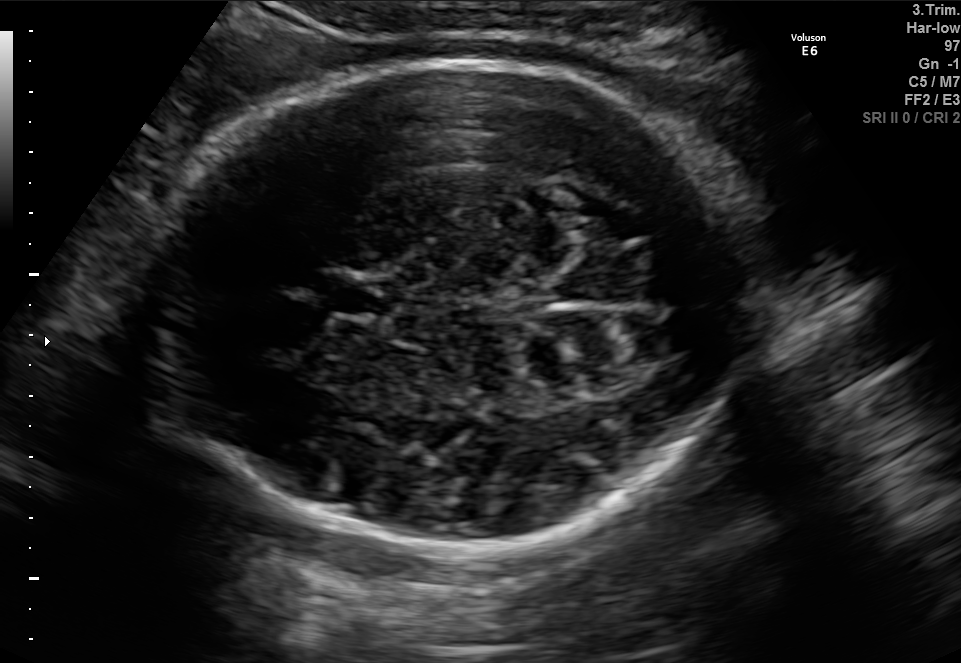
Fetal brain, trans-thalamic plane. Give [x1,y1,x2,y2] bounding boxes for each visible structure among: fetal head, CSP, LV.

Head: [140,56,769,551]
CSP: [320,278,383,319]